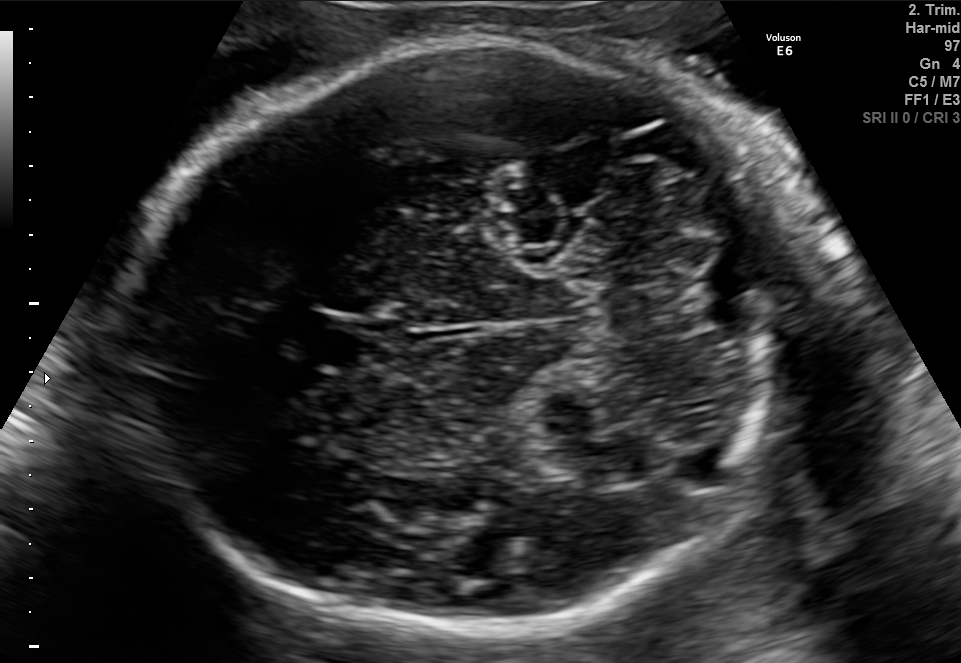
Classify this ultrasound image as one of these — fetal abdomen, fetal brain, fetal femur, fetal thorax, maternal cervix, or other. If it's fetal brain and one of the three standard brain planes (trans-thalamic, trans-cerebellum, trans-ventricular), name which.

Fetal brain (trans-cerebellum plane)